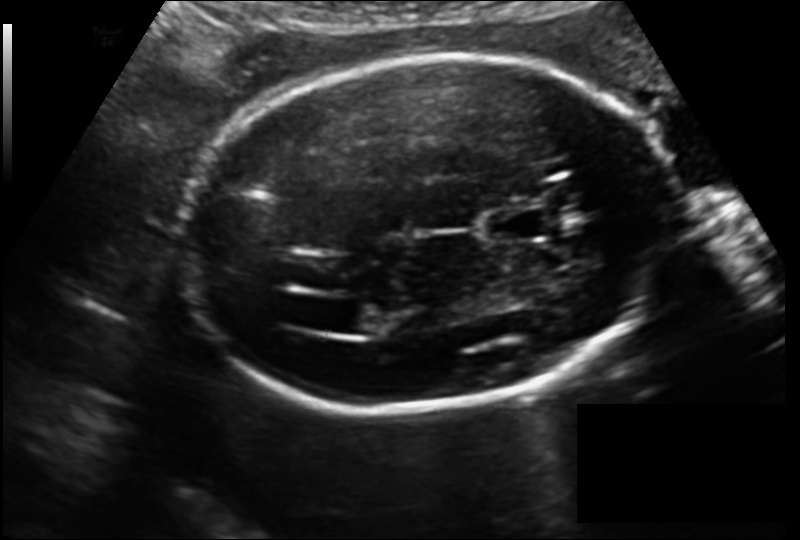
Fetal head ultrasound. Image width: 120.3 mm. Where is the fetal head?

Head bounding box: [177,53,675,410]